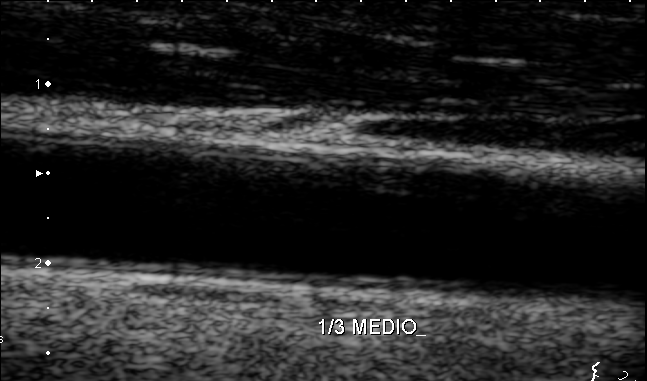
Which standard ultrasound plane is shown: fetal abdomen, fetal brain, fetal femur, fetal thorax, maternal cervix, or other? If it's fetal brain and one of the three standard brain planes (trans-thalamic, trans-cerebellum, trans-ventricular), name which.

Other